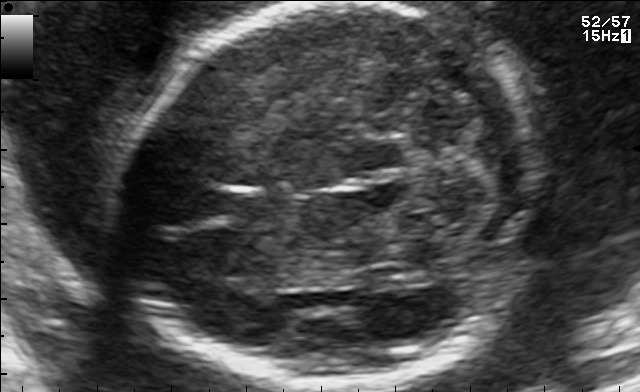
Fetal brain, trans-cerebellum plane. Give [x1,y1,x2,y2] bounding boxes for each visible structure among: fetal head, CSP, LV.

Head: [126,2,545,391]